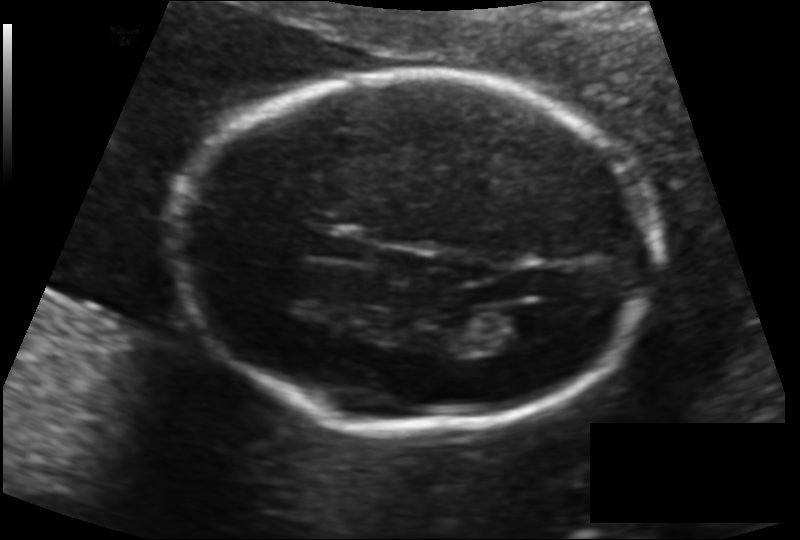
Fetal head ultrasound. Image width: 107.4 mm. Give [x1,y1,x2,y2] bounding boxes for each visible structure among: fetal head, CSP, LV.

Head: [182,71,658,428]
CSP: [306,226,367,265]
Lateral ventricle: [477,301,546,353]